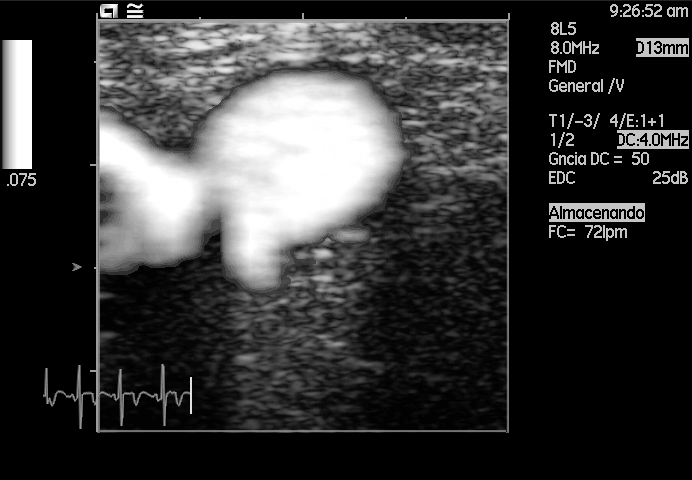
Which standard ultrasound plane is shown: fetal abdomen, fetal brain, fetal femur, fetal thorax, maternal cervix, or other? If it's fetal brain and one of the three standard brain planes (trans-thalamic, trans-cerebellum, trans-ventricular), name which.

Other